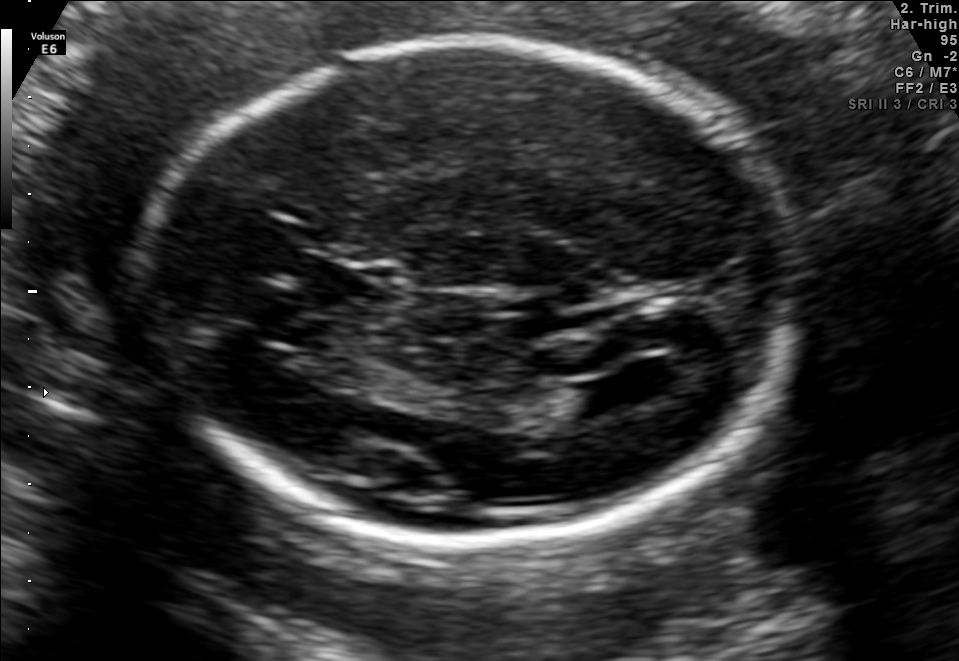
Fetal brain, trans-ventricular plane. Where is the lateral ventricle?

Lateral ventricle bounding box: [566,373,634,421]